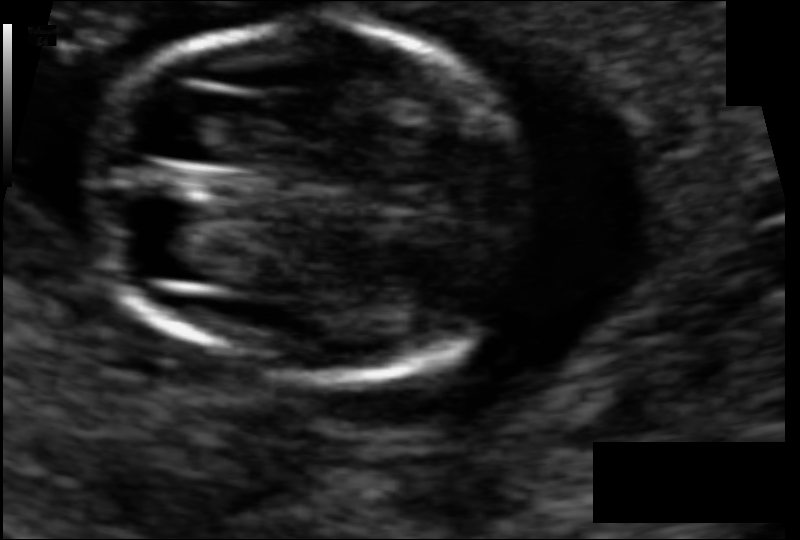
From this fetal ultrasound, estimate the head circumference (image width 48.6 mm).

Head circumference: 79.9 mm.